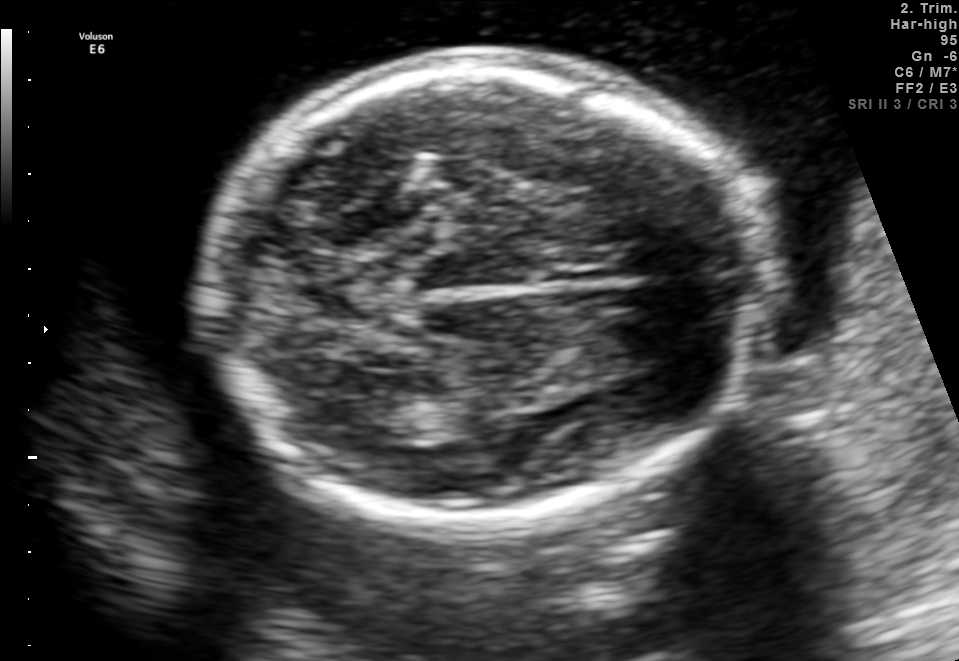
Fetal brain, trans-thalamic plane. Where is the lateral ventricle?

Lateral ventricle bounding box: [328,395,391,432]